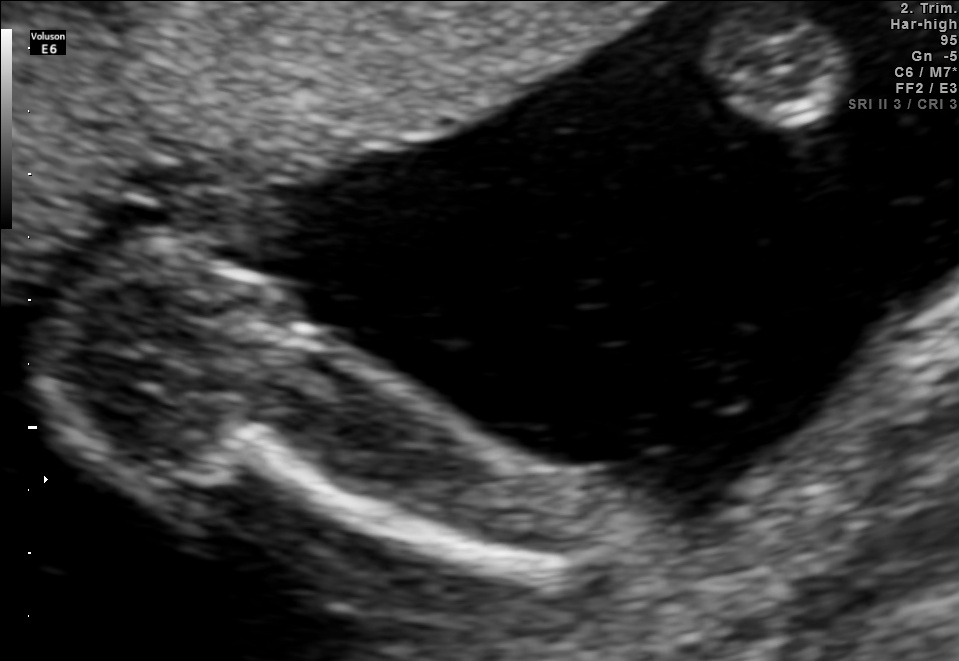
Classify this ultrasound image as one of these — fetal abdomen, fetal brain, fetal femur, fetal thorax, maternal cervix, or other. If it's fetal brain and one of the three standard brain planes (trans-thalamic, trans-cerebellum, trans-ventricular), name which.

Fetal femur